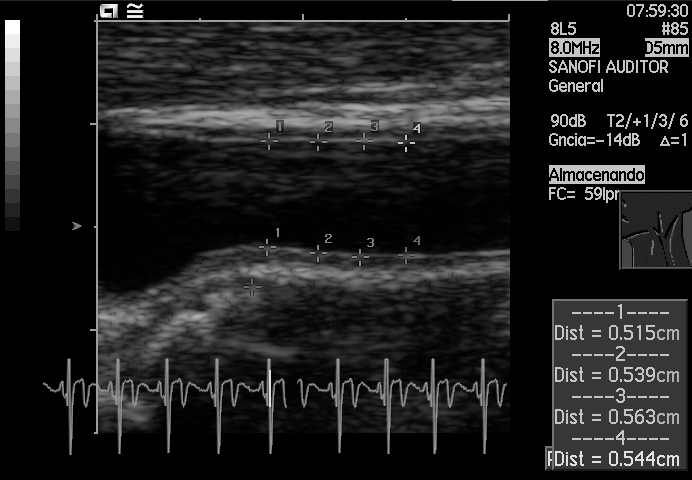
Which standard ultrasound plane is shown: fetal abdomen, fetal brain, fetal femur, fetal thorax, maternal cervix, or other? If it's fetal brain and one of the three standard brain planes (trans-thalamic, trans-cerebellum, trans-ventricular), name which.

Other